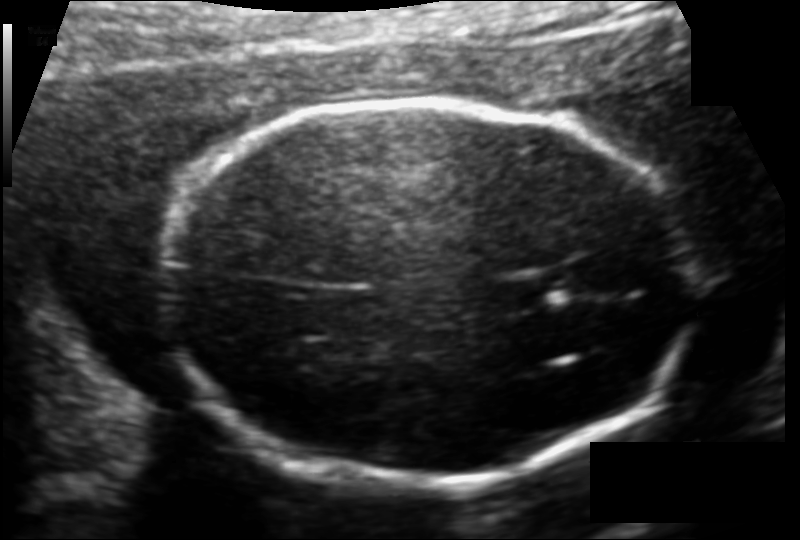
From this fetal ultrasound, estimate the head circumference (image width 95.0 mm).

Head circumference: 176.5 mm.